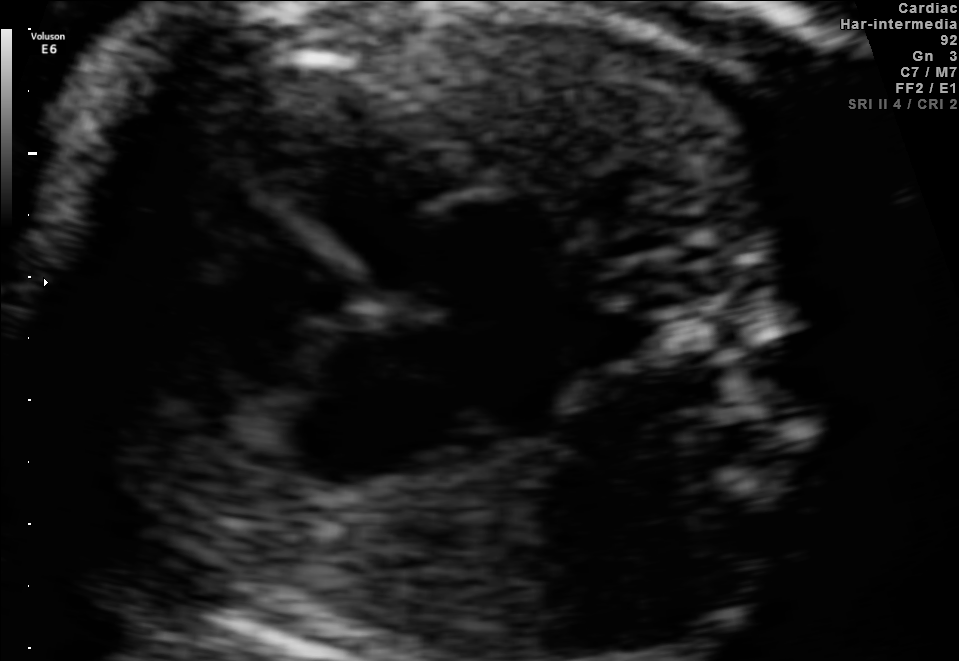
This is a 2D ultrasound frame. Does it show fetal abdomen, fetal brain, fetal femur, fetal thorax, maternal cervix, or other? If it's fetal brain and one of the three standard brain planes (trans-thalamic, trans-cerebellum, trans-ventricular), name which.

Fetal thorax